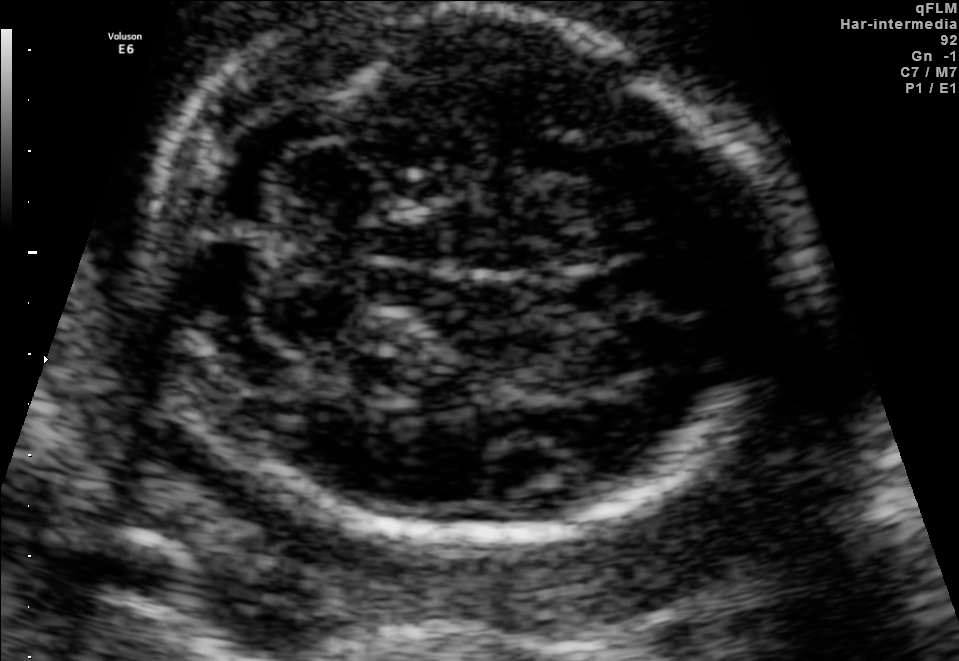
In this fetal brain, trans-cerebellum plane, give the bounding box of the fetal head.

[147,8,772,537]